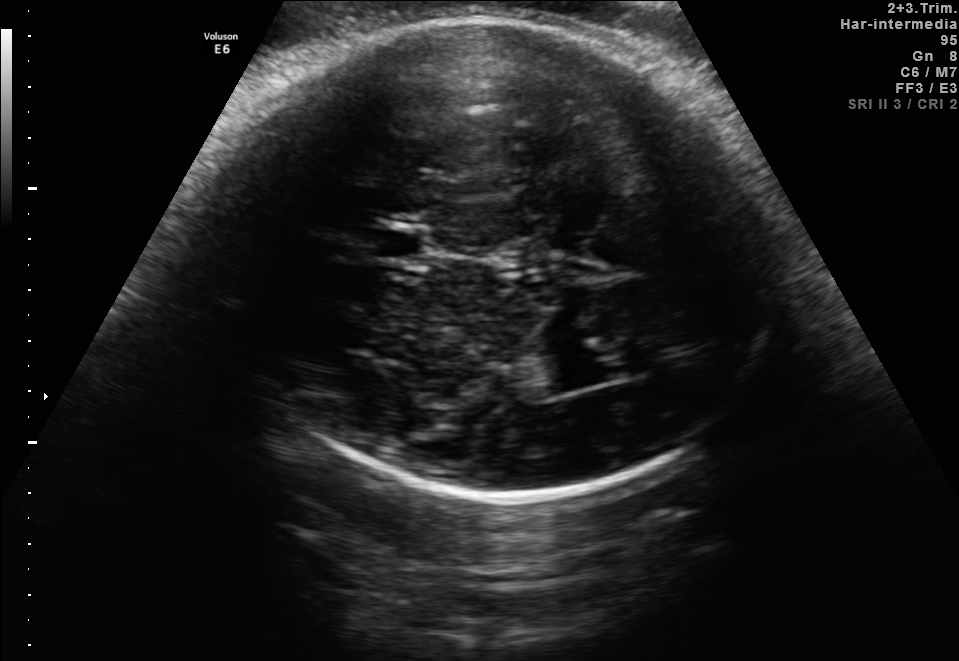
Fetal brain, trans-thalamic plane. Where is the fetal head?

Head bounding box: [214,22,781,499]